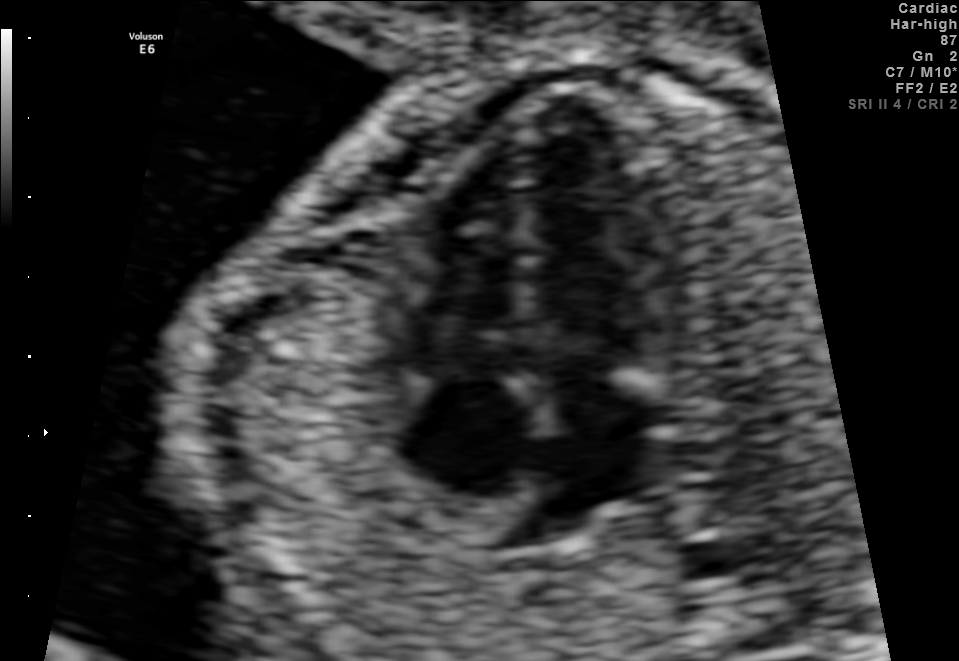
Classify this ultrasound image as one of these — fetal abdomen, fetal brain, fetal femur, fetal thorax, maternal cervix, or other. If it's fetal brain and one of the three standard brain planes (trans-thalamic, trans-cerebellum, trans-ventricular), name which.

Fetal thorax